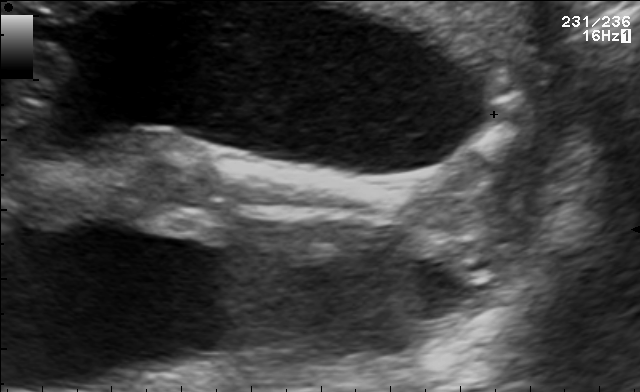
Which standard ultrasound plane is shown: fetal abdomen, fetal brain, fetal femur, fetal thorax, maternal cervix, or other? If it's fetal brain and one of the three standard brain planes (trans-thalamic, trans-cerebellum, trans-ventricular), name which.

Other